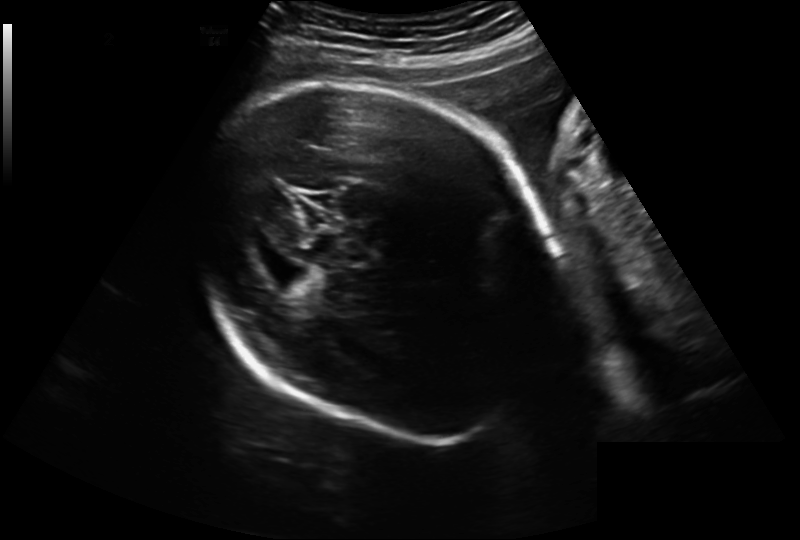
In this fetal head ultrasound, give the bounding box of the fetal head. Image width: 192.7 mm.

[196,78,559,445]